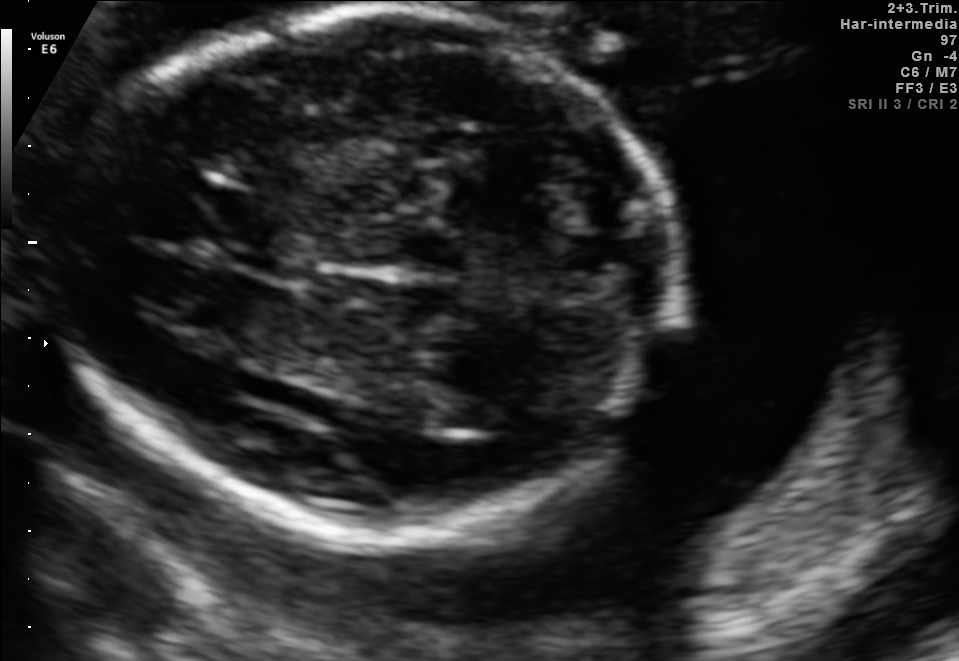
Fetal brain, trans-thalamic plane. Locate the lateral ventricle.

Lateral ventricle: [434,396,515,435]